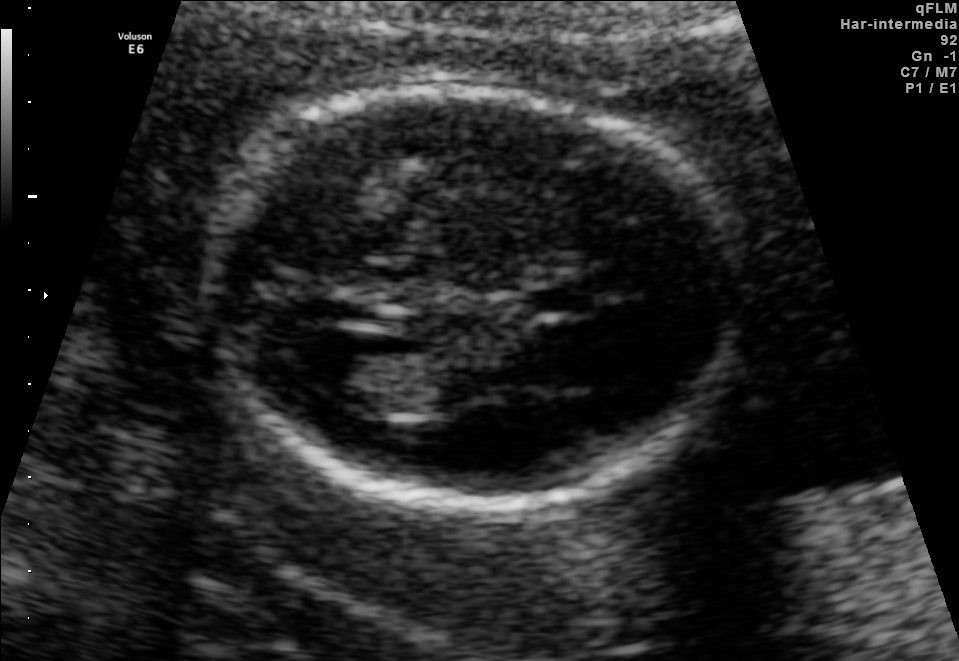
Fetal brain, trans-ventricular plane. Locate the fetal head and, if visible, the cavum septum pellucidum (CSP) and lateral ventricle (LV). Give bounding boxes as [x1,y1,x2,y2].

Head: [183,78,772,515]
CSP: [523,288,597,313]
Lateral ventricle: [285,333,400,408]